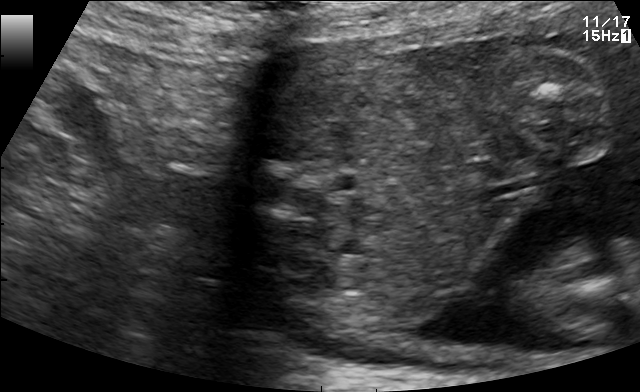
This is a 2D ultrasound frame. Does it show fetal abdomen, fetal brain, fetal femur, fetal thorax, maternal cervix, or other? If it's fetal brain and one of the three standard brain planes (trans-thalamic, trans-cerebellum, trans-ventricular), name which.

Other